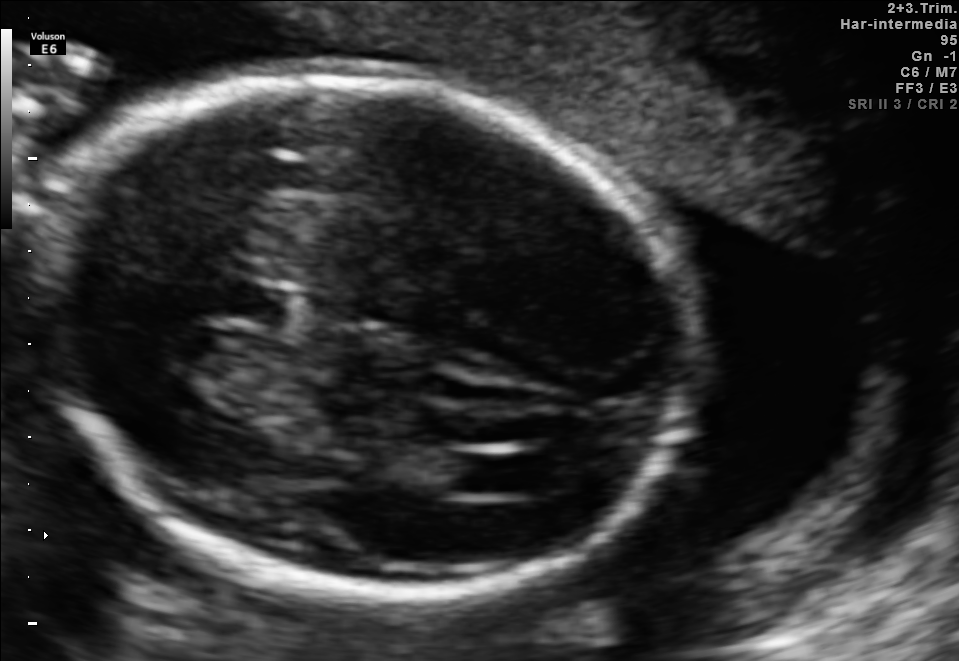
In this fetal brain, trans-ventricular plane, give the bounding box of the cavum septum pellucidum.

[212,278,289,329]